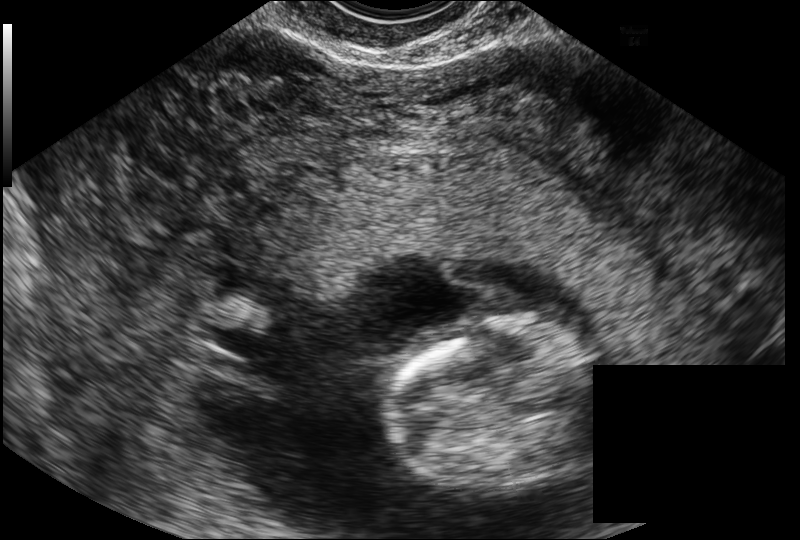
Estimate the fetal head circumference from this 2D ultrasound. Image width: 90.9 mm.

Head circumference: 69.5 mm.